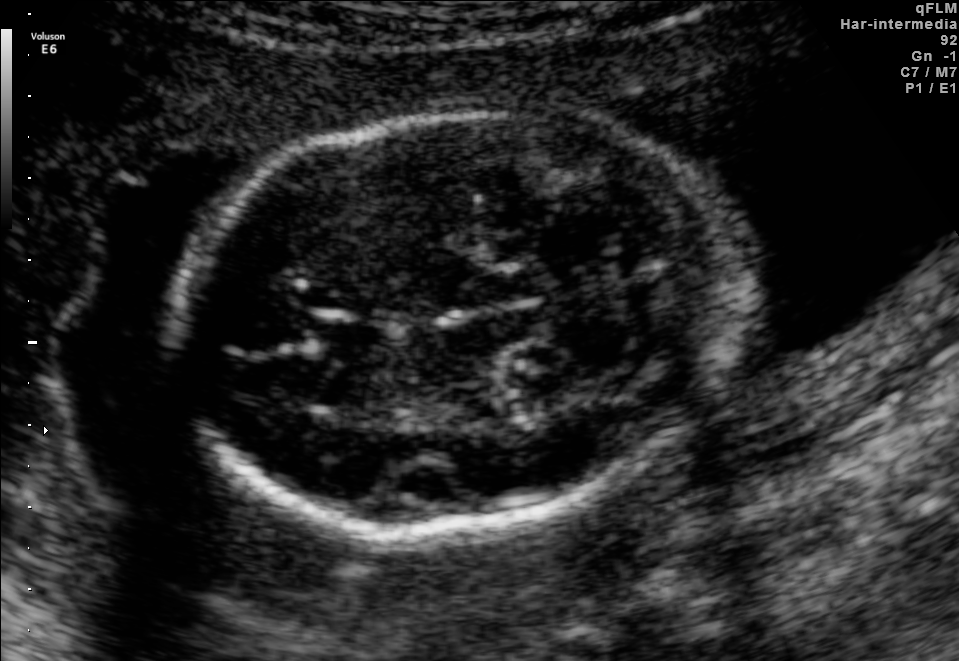
Fetal brain, trans-cerebellum plane. Locate the fetal head and, if visible, the cavum septum pellucidum (CSP) and lateral ventricle (LV). Give bounding boxes as [x1,y1,x2,y2].

Head: [174,108,737,531]
CSP: [318,316,393,361]